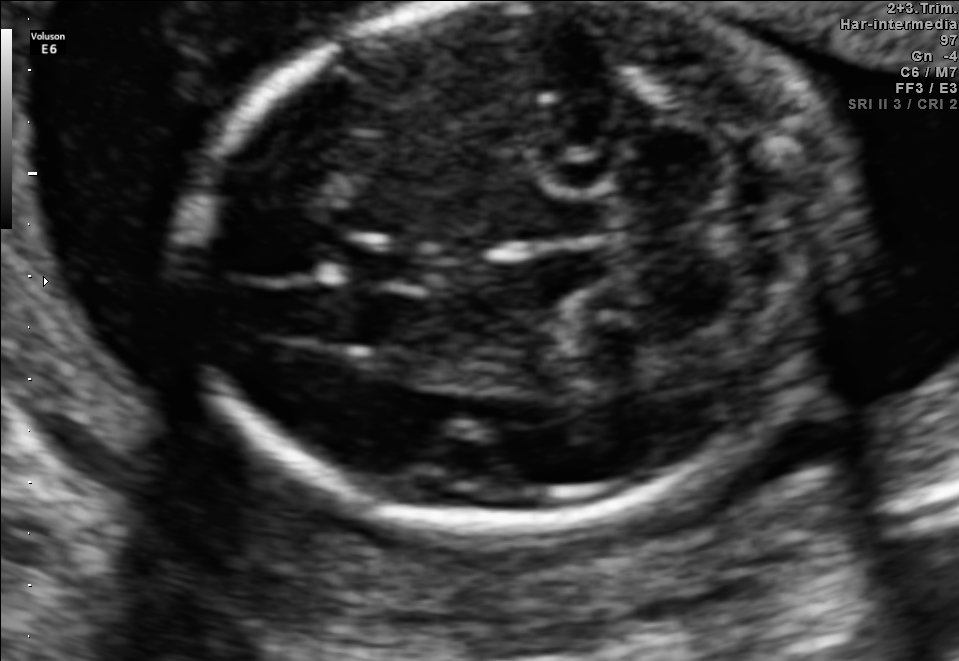
In this fetal brain, trans-cerebellum plane, give bounding boxes for the head outline, cavum septum pellucidum (CSP), and lateral ventricle (LV), where visible.

Head: [181,6,850,517]
CSP: [328,235,426,291]